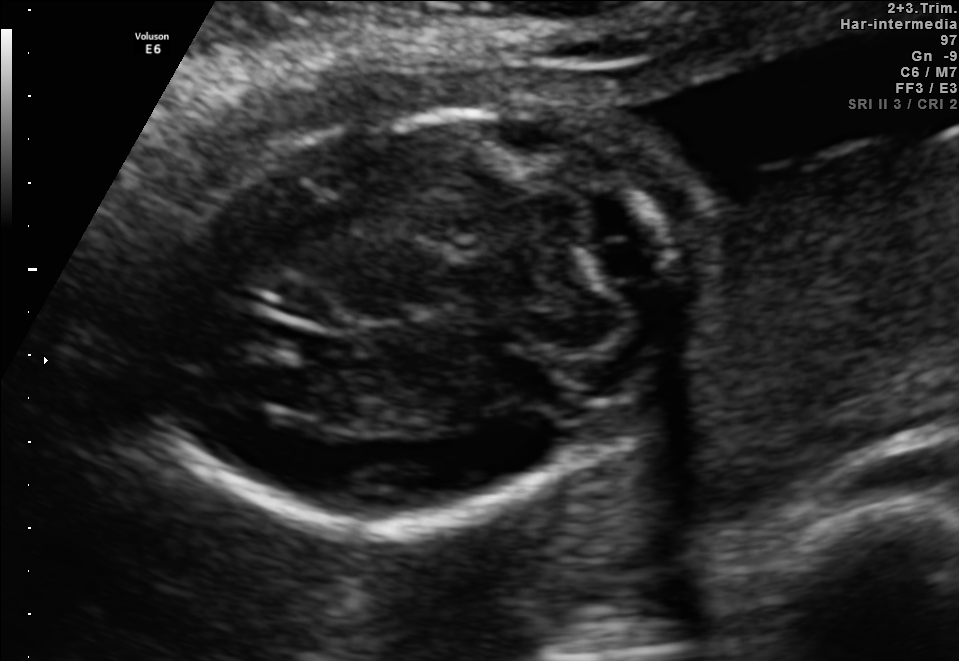
Fetal brain, trans-cerebellum plane. Locate the fetal head and, if visible, the cavum septum pellucidum (CSP) and lateral ventricle (LV). Give bounding boxes as [x1,y1,x2,y2].

Head: [158,105,717,520]